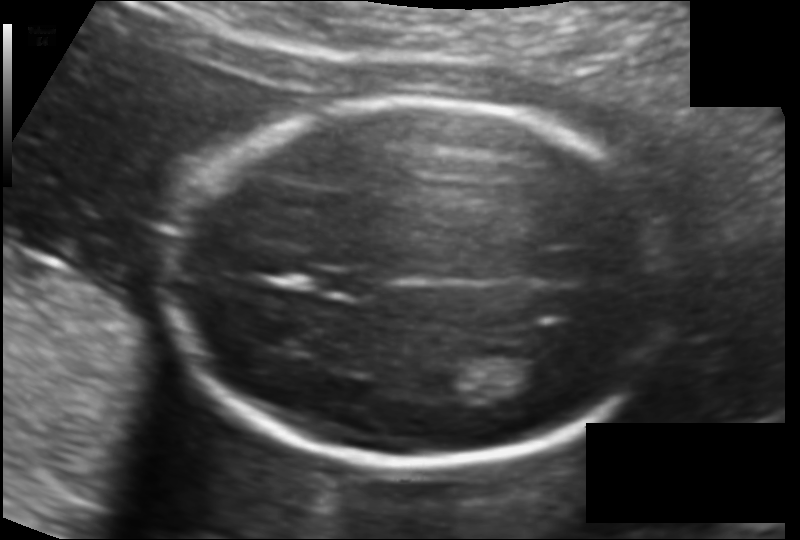
Fetal head ultrasound. Image width: 97.1 mm. Locate the cavum septum pellucidum.

CSP: [312,267,373,298]